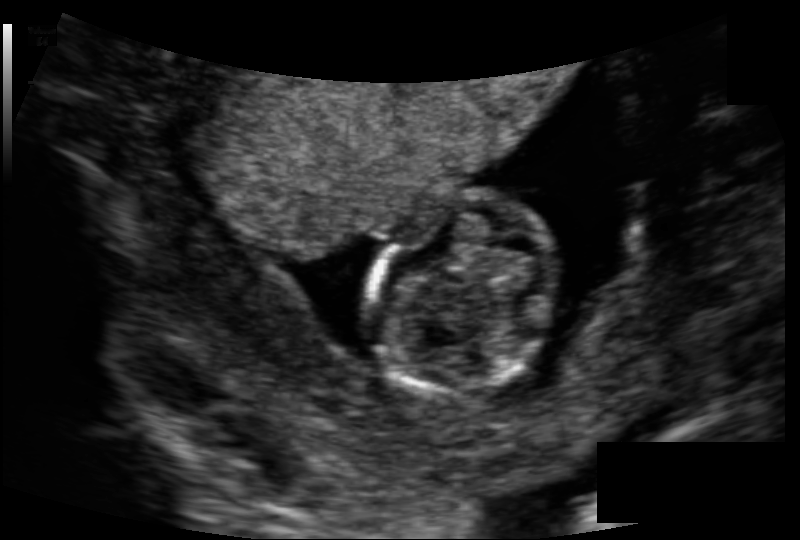
Fetal head ultrasound. Image width: 94.4 mm. Give [x1,y1,x2,y2] bounding boxes for each visible structure among: fetal head, CSP, LV.

Head: [371,193,561,391]